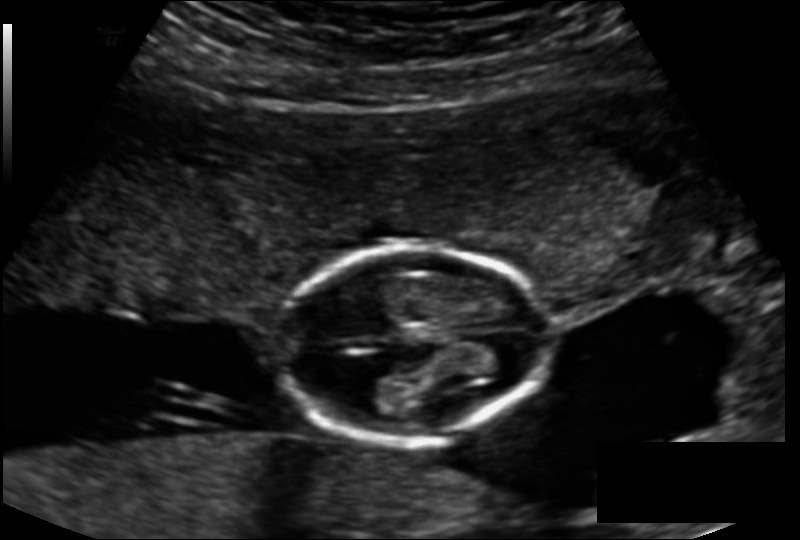
Estimate the fetal head circumference from this 2D ultrasound.

Head circumference: 111.5 mm (image width 114.3 mm).